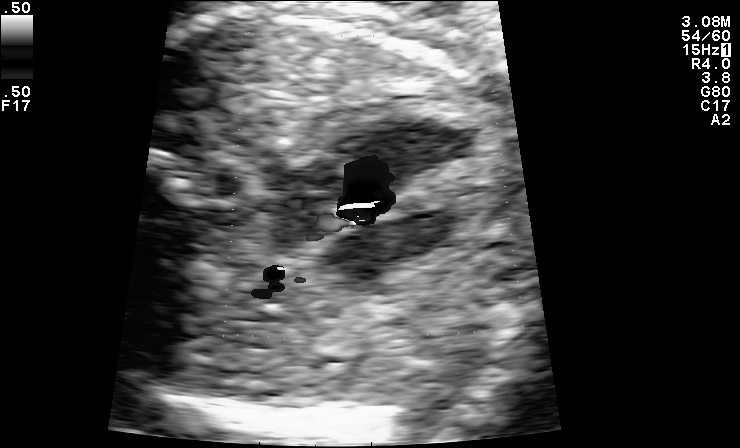
Identify the standard plane in this ultrasound image: fetal abdomen, fetal brain, fetal femur, fetal thorax, maternal cervix, or other. If it's fetal brain and one of the three standard brain planes (trans-thalamic, trans-cerebellum, trans-ventricular), name which.

Other